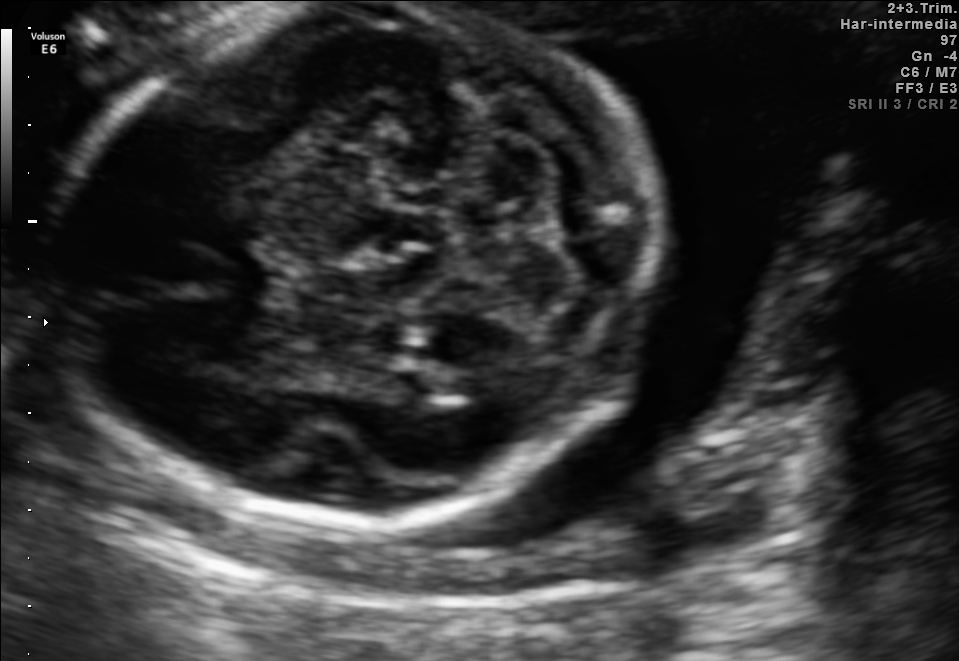
In this fetal brain, trans-cerebellum plane, give bounding boxes for the head outline, cavum septum pellucidum (CSP), and lateral ventricle (LV), where visible.

Head: [51,4,656,525]